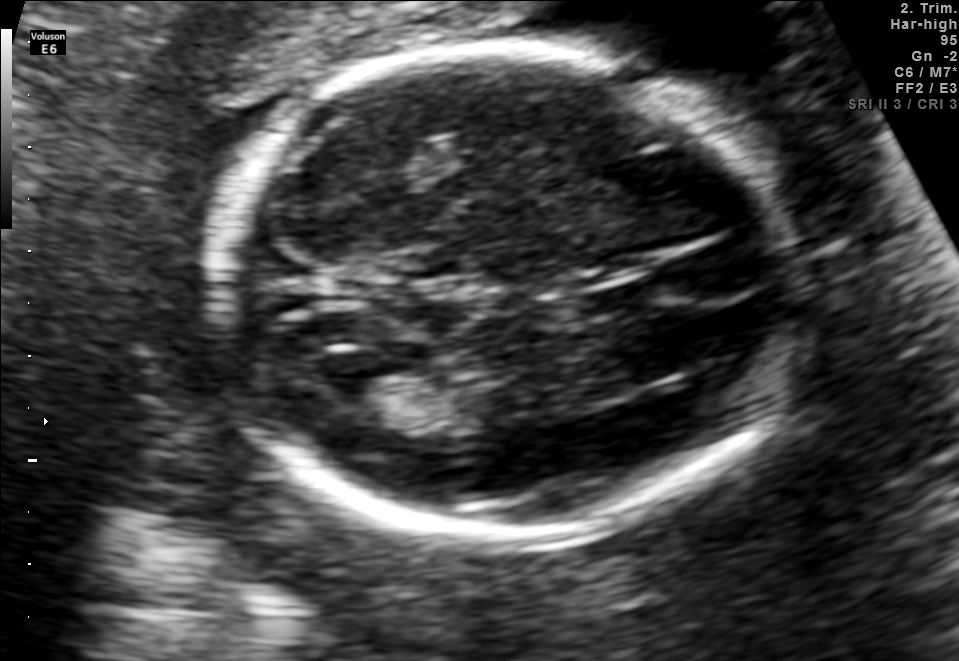
Fetal brain, trans-ventricular plane. Where is the fetal head?

Head bounding box: [192,37,825,550]